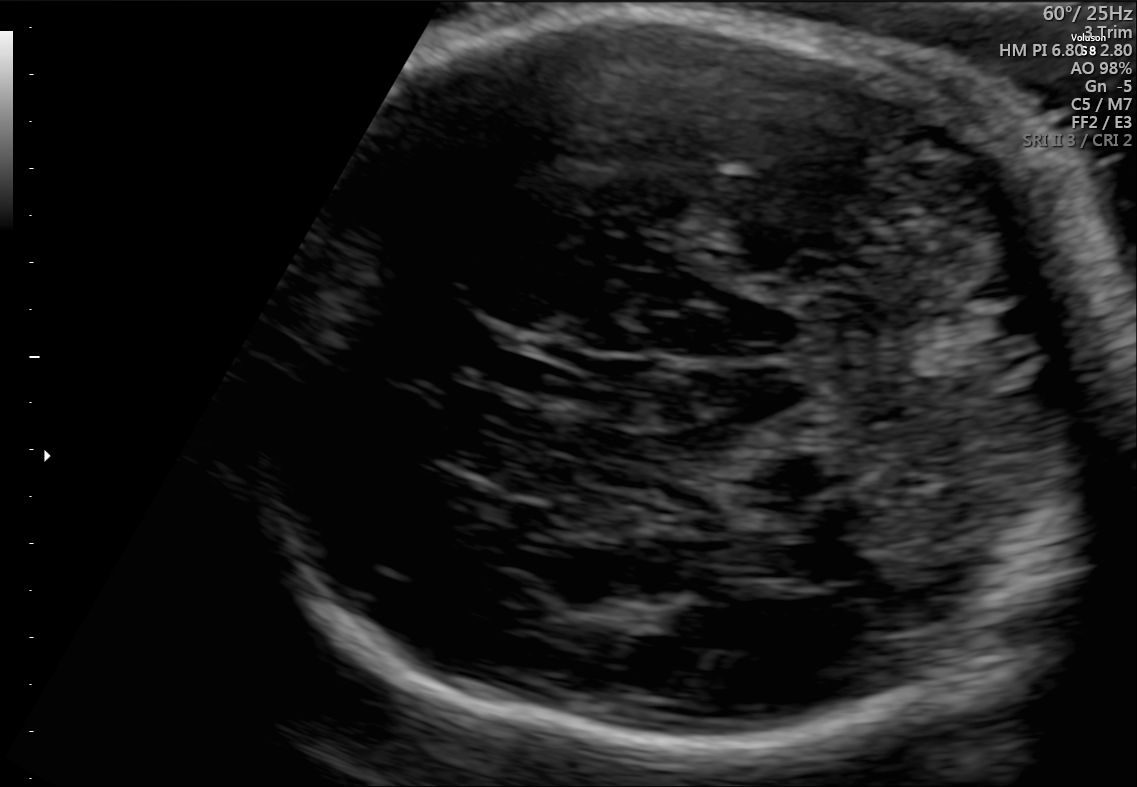
In this fetal brain, trans-cerebellum plane, give the bounding box of the fetal head.

[286,14,1105,758]